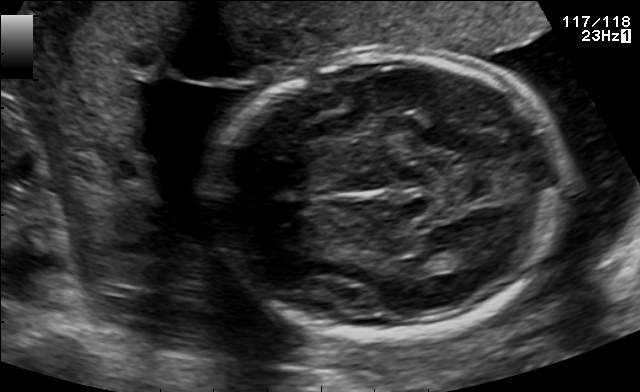
Fetal brain, trans-thalamic plane. Locate the fetal head.

Head: [208,55,570,334]